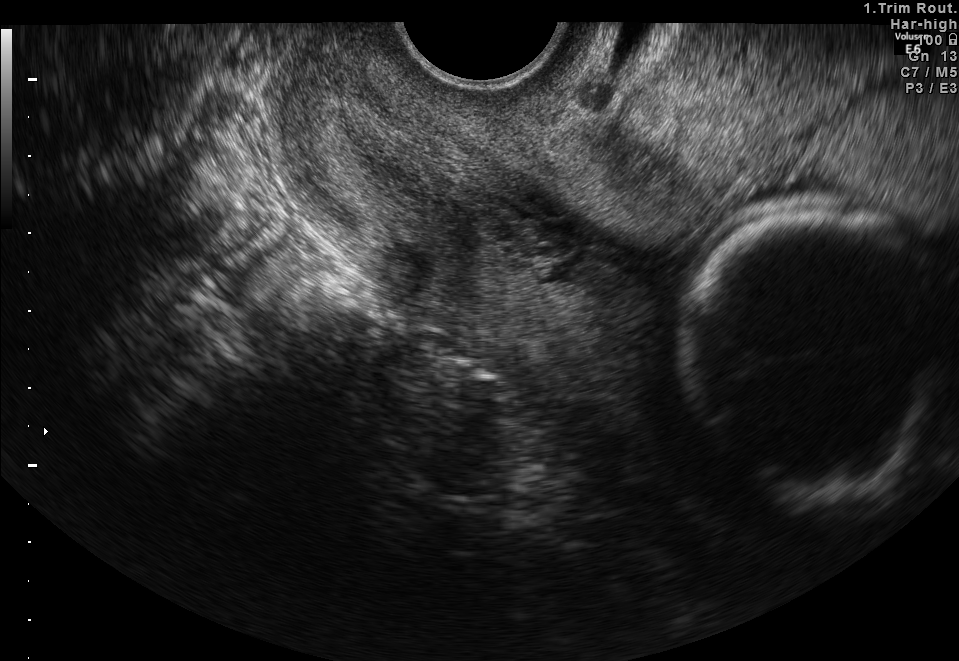
Which standard ultrasound plane is shown: fetal abdomen, fetal brain, fetal femur, fetal thorax, maternal cervix, or other? If it's fetal brain and one of the three standard brain planes (trans-thalamic, trans-cerebellum, trans-ventricular), name which.

Maternal cervix